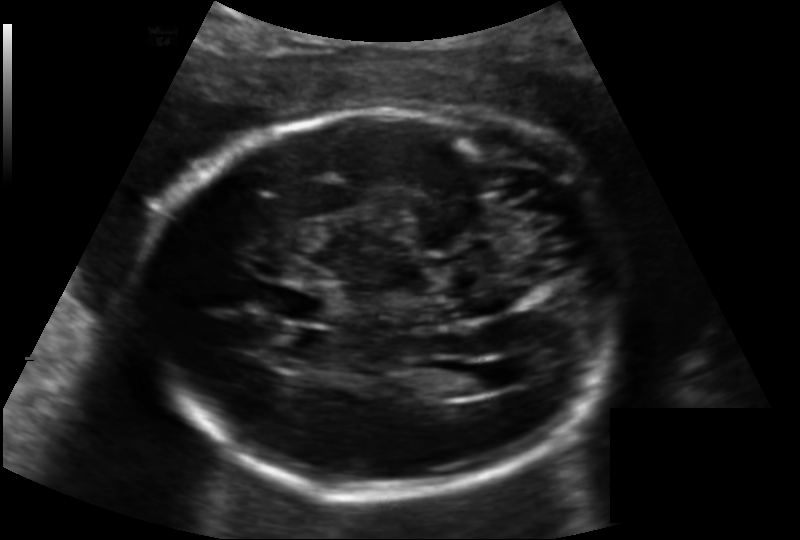
In this fetal head ultrasound, give bounding boxes for the head outline, cavum septum pellucidum (CSP), and lateral ventricle (LV), where visible. Image width: 126.5 mm.

Head: [143,109,624,493]
CSP: [270,281,335,327]
Lateral ventricle: [436,361,500,399]